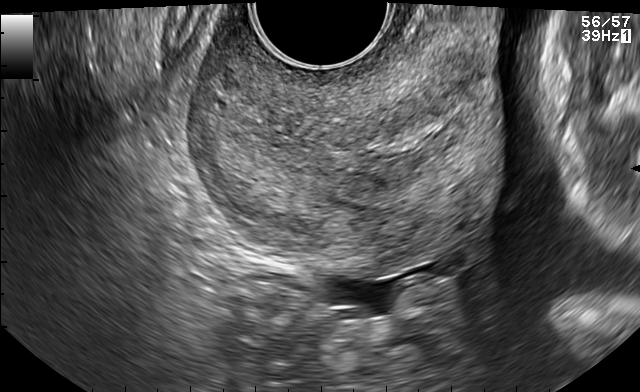
Identify the standard plane in this ultrasound image: fetal abdomen, fetal brain, fetal femur, fetal thorax, maternal cervix, or other. If it's fetal brain and one of the three standard brain planes (trans-thalamic, trans-cerebellum, trans-ventricular), name which.

Maternal cervix